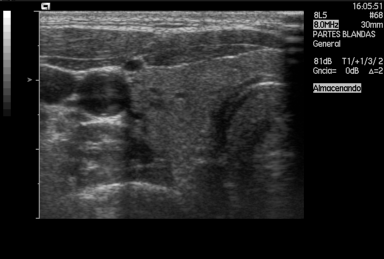
This is a 2D ultrasound frame. Does it show fetal abdomen, fetal brain, fetal femur, fetal thorax, maternal cervix, or other? If it's fetal brain and one of the three standard brain planes (trans-thalamic, trans-cerebellum, trans-ventricular), name which.

Other